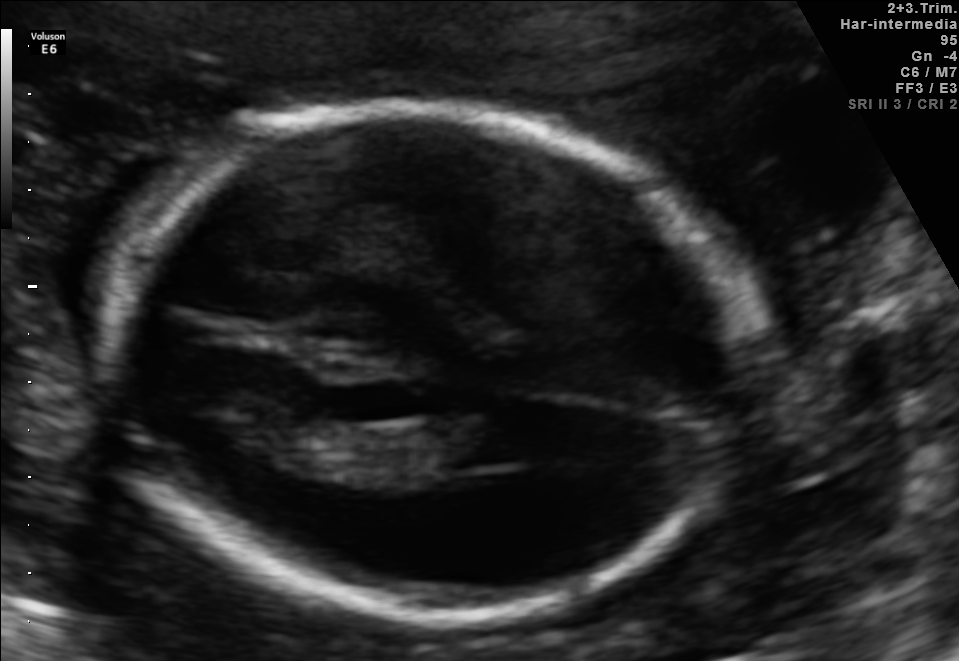
In this fetal brain, trans-thalamic plane, give bounding boxes for the head outline, cavum septum pellucidum (CSP), and lateral ventricle (LV), where visible.

Head: [102,109,757,618]